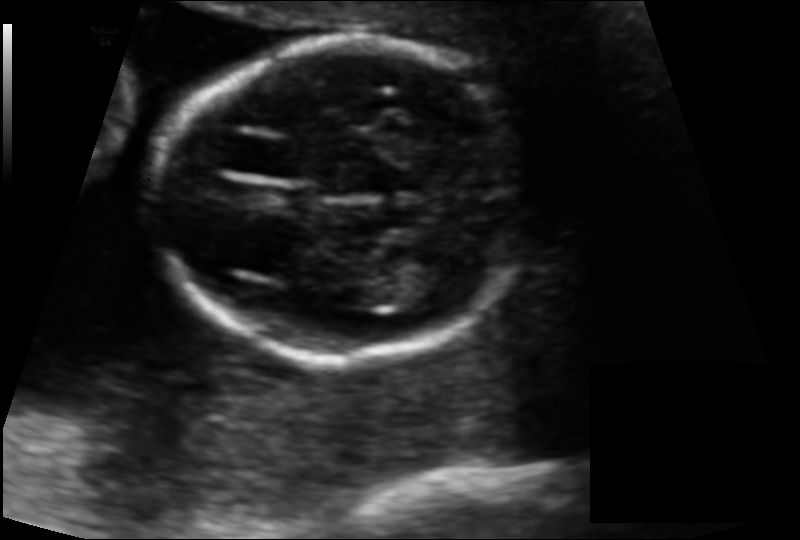
Fetal head ultrasound. Image width: 92.0 mm. Where is the fetal head?

Head bounding box: [153,43,525,359]